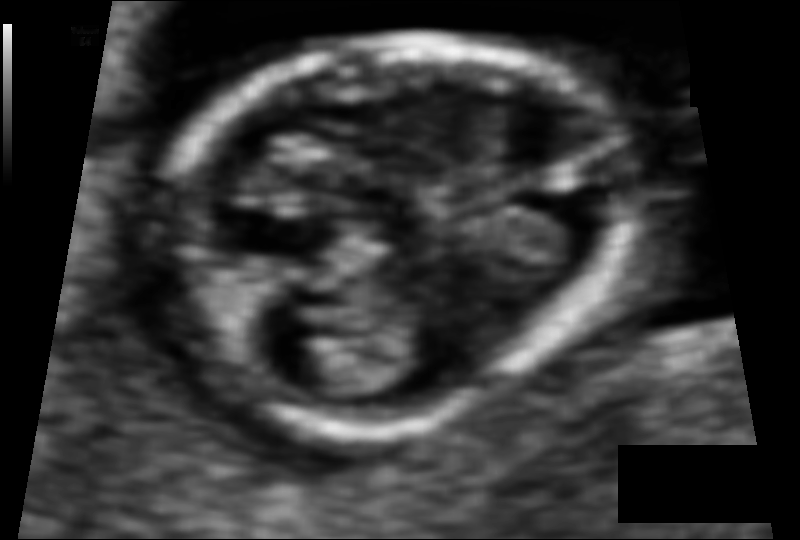
Fetal head ultrasound. Image width: 47.7 mm. Where is the fetal head?

Head bounding box: [153,36,624,426]